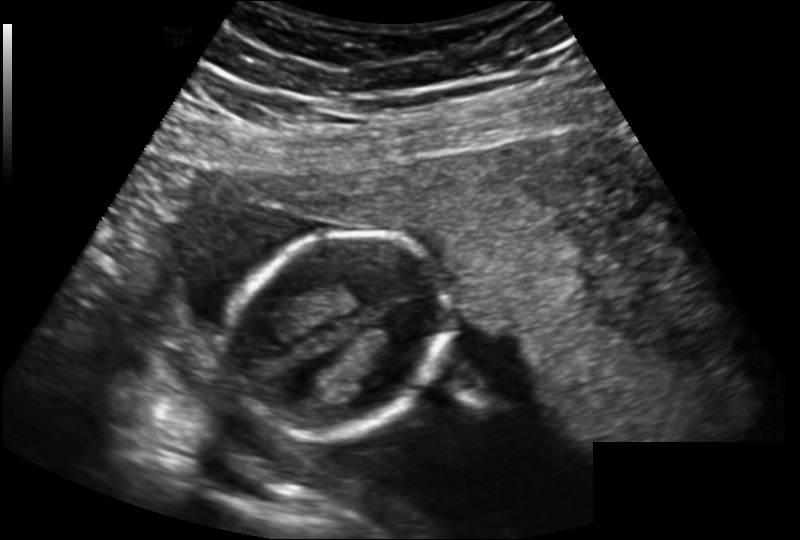
In this fetal head ultrasound, give bounding boxes for the head outline, cavum septum pellucidum (CSP), and lateral ventricle (LV), where visible. Image width: 146.2 mm.

Head: [228,232,450,435]